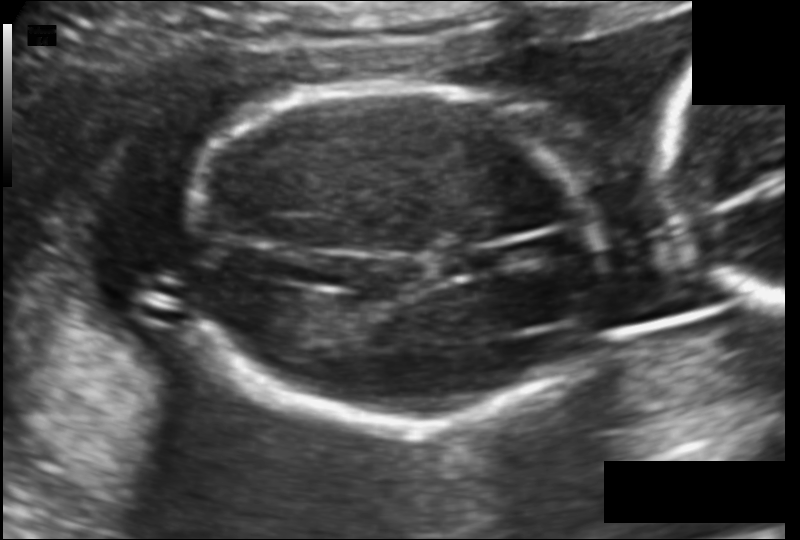
Fetal head ultrasound. Image width: 94.3 mm. Where is the fetal head?

Head bounding box: [183,83,601,425]